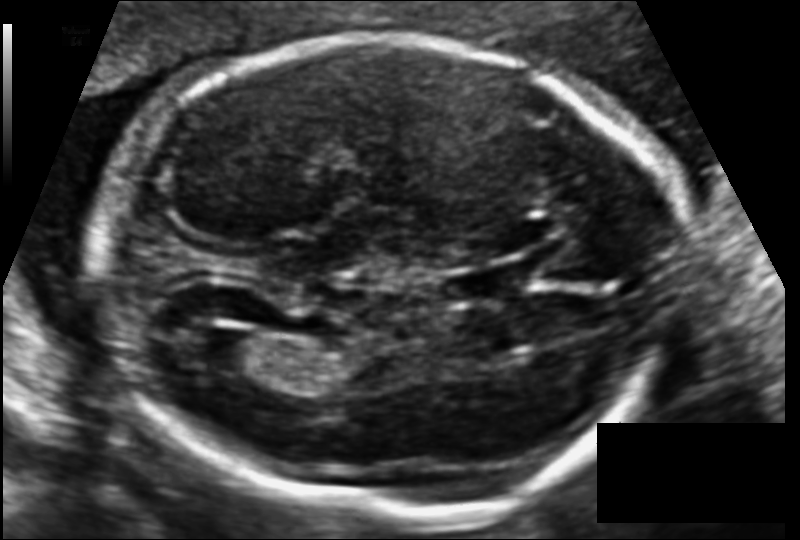
Fetal head ultrasound. Image width: 92.7 mm. Locate the lateral ventricle.

Lateral ventricle: [190,325,263,375]